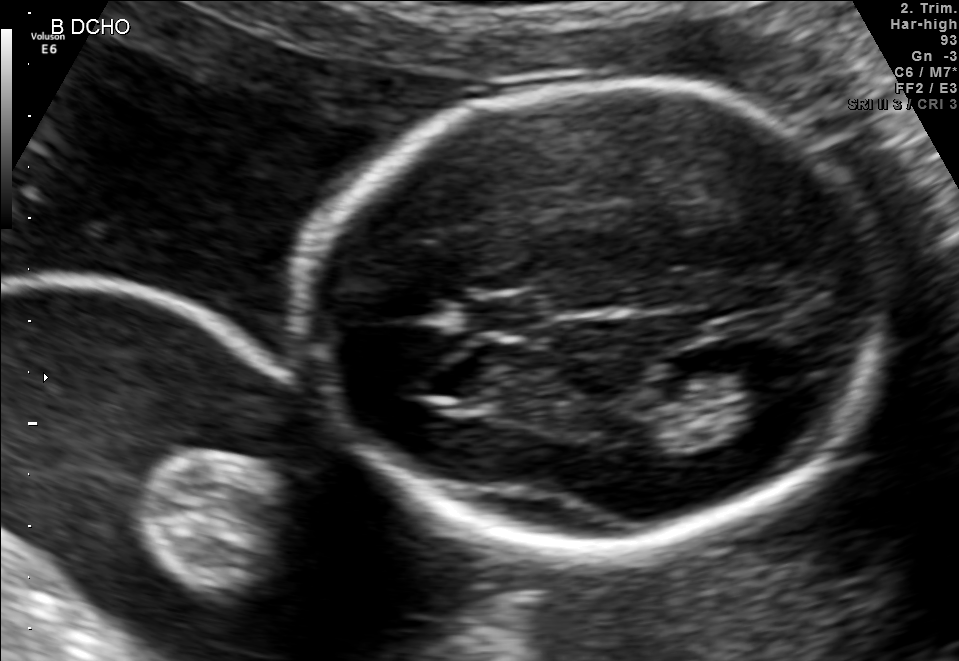
In this fetal brain, trans-thalamic plane, give the bounding box of the cavum septum pellucidum.

[463,293,543,334]